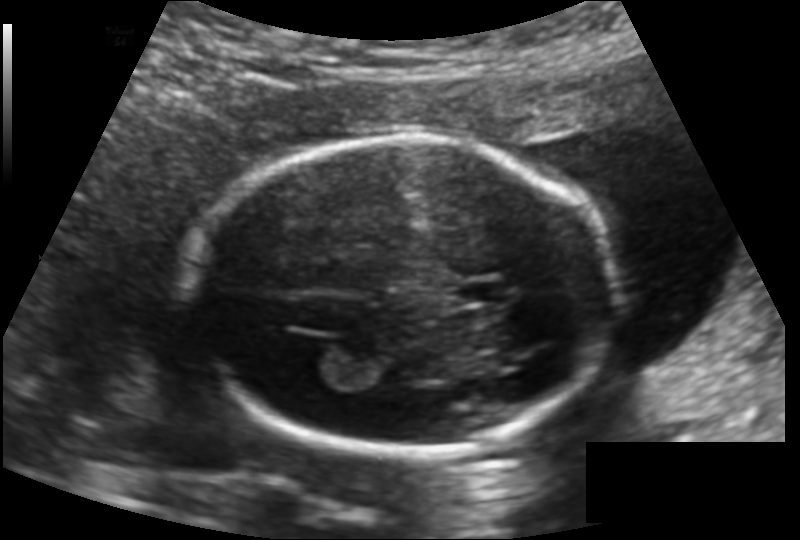
Fetal head ultrasound. Image width: 109.1 mm. Locate the cavum septum pellucidum.

CSP: [457,280,508,306]